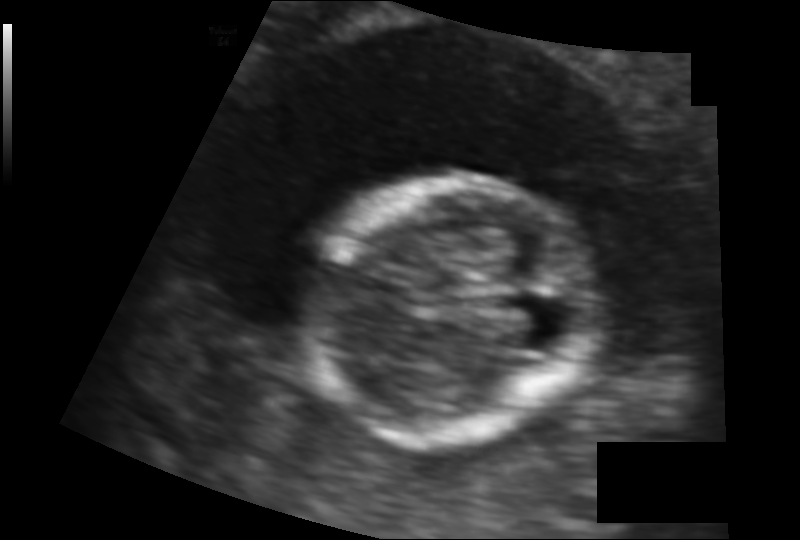
Fetal head ultrasound. Image width: 82.1 mm. Locate the fetal head.

Head: [301,179,601,448]